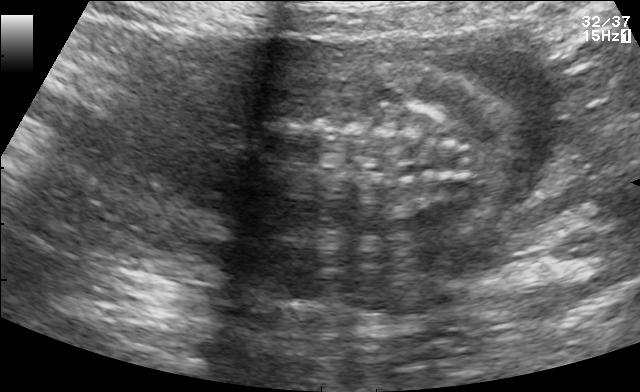
Classify this ultrasound image as one of these — fetal abdomen, fetal brain, fetal femur, fetal thorax, maternal cervix, or other. If it's fetal brain and one of the three standard brain planes (trans-thalamic, trans-cerebellum, trans-ventricular), name which.

Other